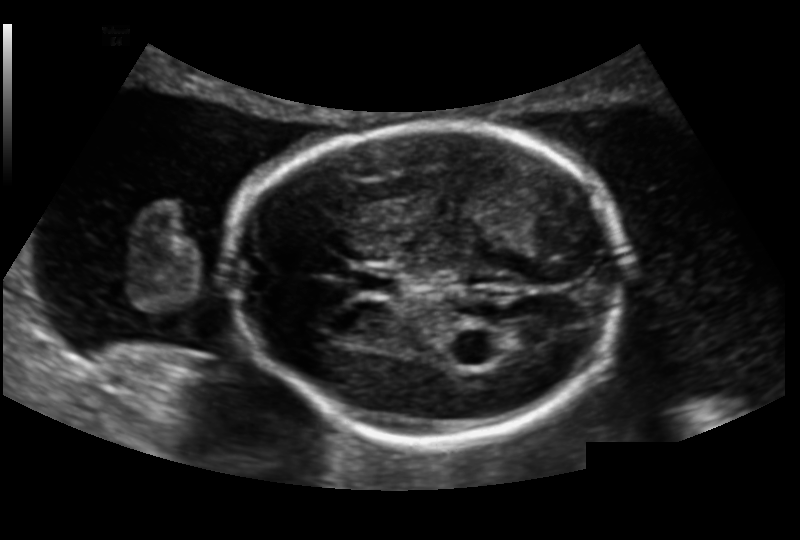
Measure the fetal head circumference shown in this ultrasound image. Image width: 121.1 mm.

Head circumference: 172.0 mm.